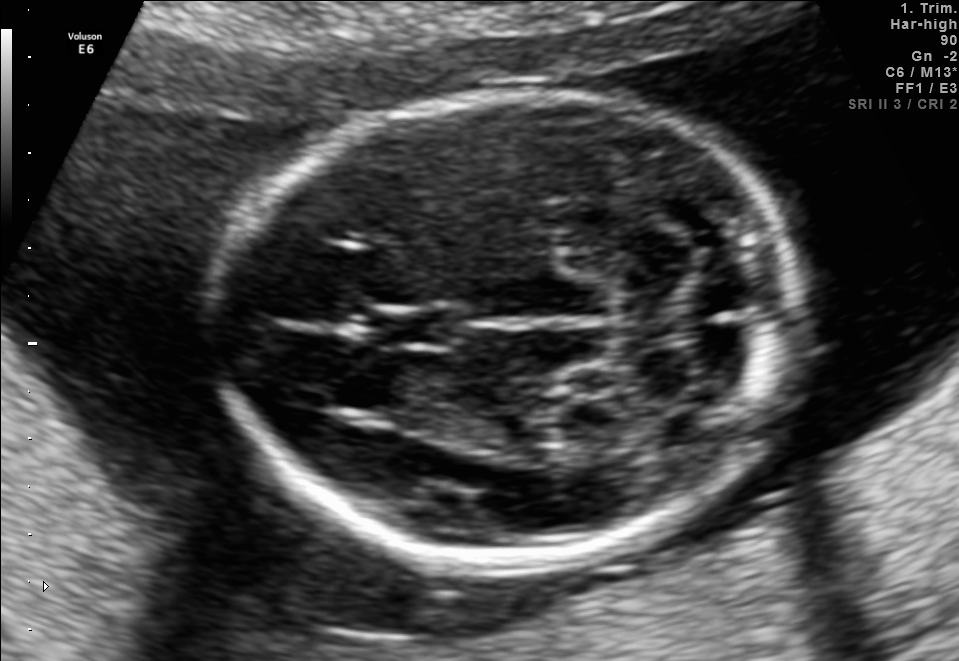
Fetal brain, trans-cerebellum plane. Locate the fetal head and, if visible, the cavum septum pellucidum (CSP) and lateral ventricle (LV). Give bounding boxes as [x1,y1,x2,y2].

Head: [226,91,795,564]
CSP: [378,307,462,348]